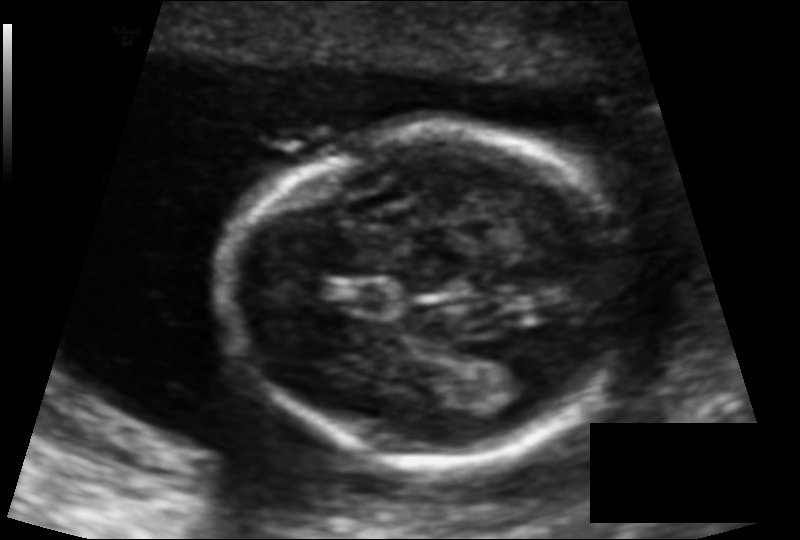
Fetal head ultrasound. Image width: 81.7 mm. Locate the fetal head.

Head: [232,129,621,463]